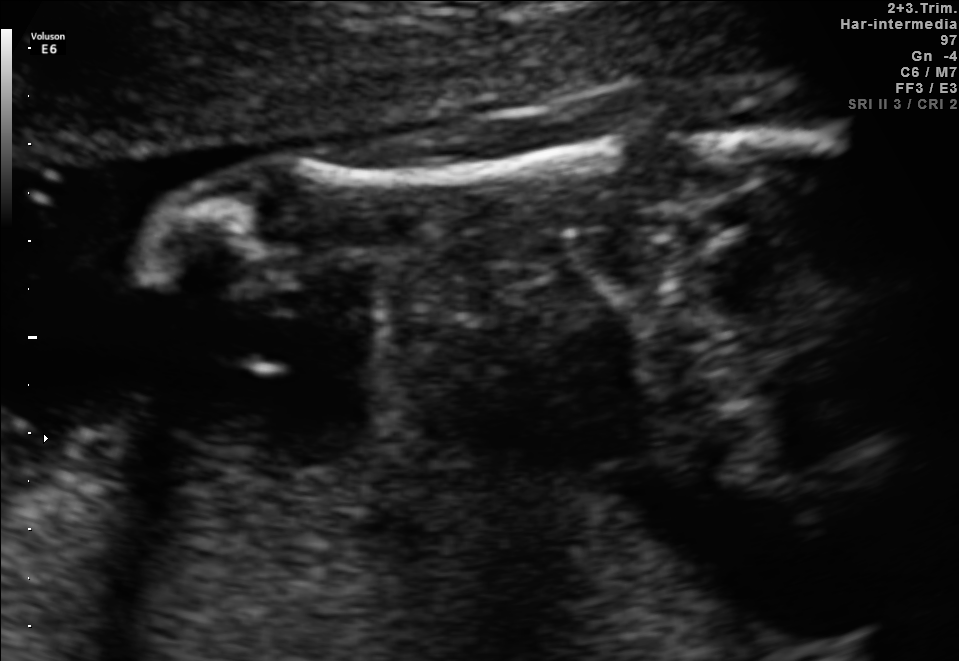
This is a 2D ultrasound frame. Does it show fetal abdomen, fetal brain, fetal femur, fetal thorax, maternal cervix, or other? If it's fetal brain and one of the three standard brain planes (trans-thalamic, trans-cerebellum, trans-ventricular), name which.

Other